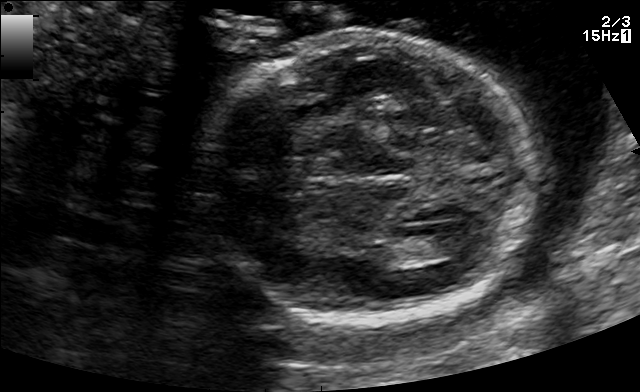
In this fetal brain, trans-ventricular plane, give the bounding box of the lateral ventricle.

[426,231,478,260]